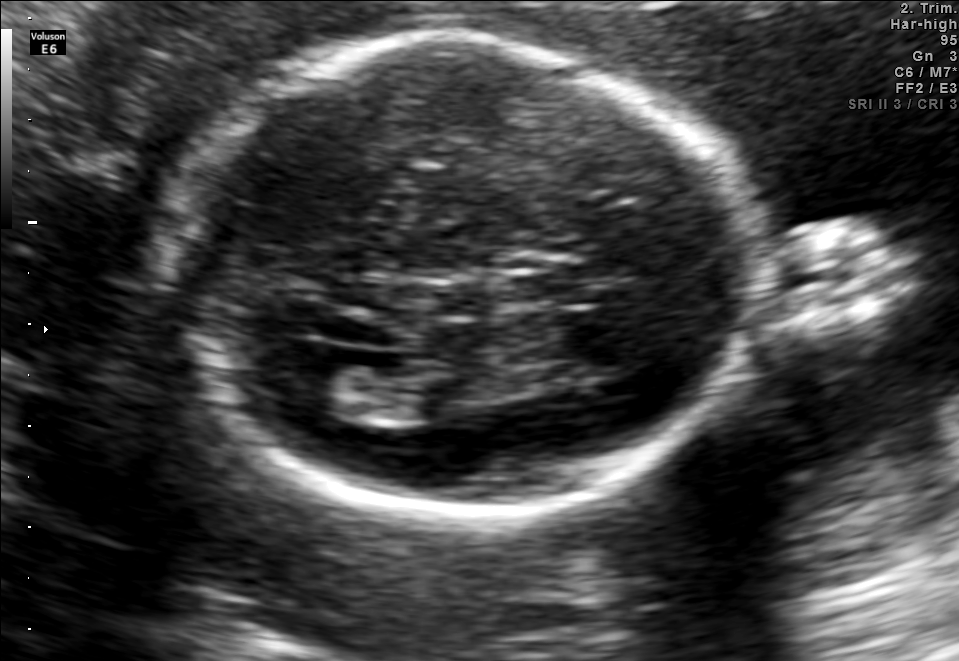
Fetal brain, trans-ventricular plane. Locate the fetal head and, if visible, the cavum septum pellucidum (CSP) and lateral ventricle (LV). Give bounding boxes as [x1,y1,x2,y2].

Head: [154,32,769,521]
CSP: [509,261,590,305]
Lateral ventricle: [256,341,362,417]